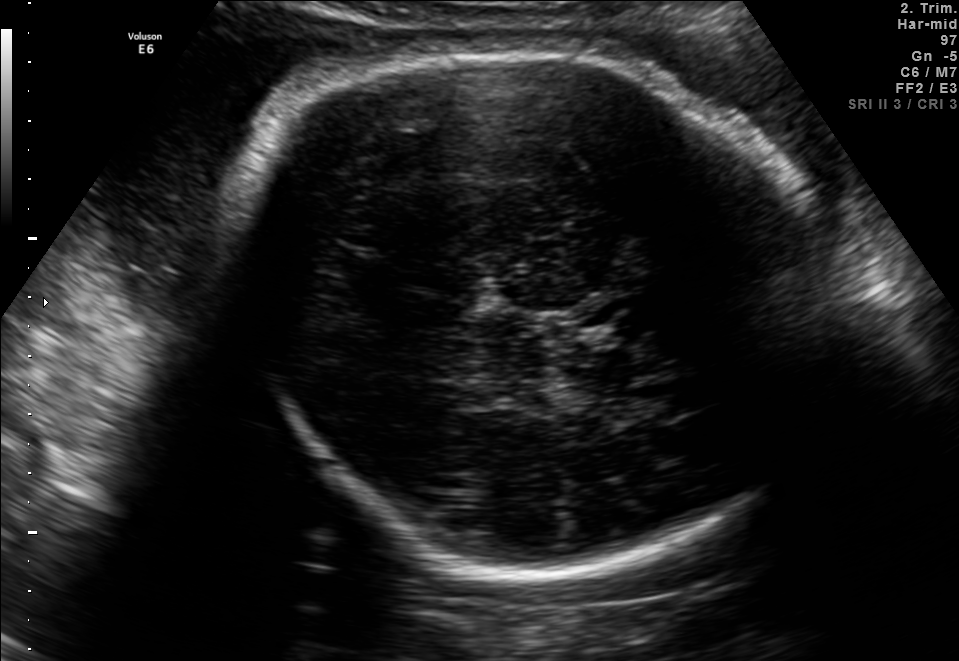
In this fetal brain, trans-thalamic plane, give the bounding box of the fetal head.

[236,39,821,578]